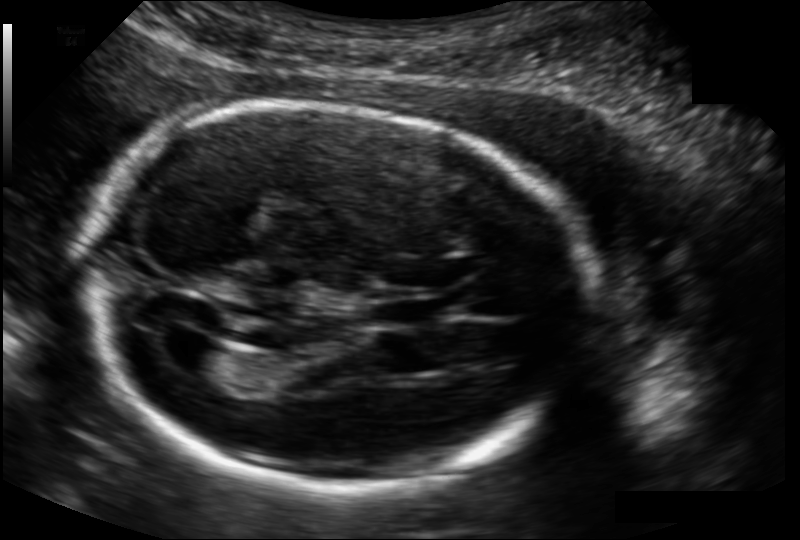
Fetal head ultrasound. Image width: 107.6 mm. Give [x1,y1,x2,y2] bounding boxes for each visible structure among: fetal head, CSP, LV.

Head: [90,107,586,489]
CSP: [367,295,440,329]
Lateral ventricle: [162,323,230,383]